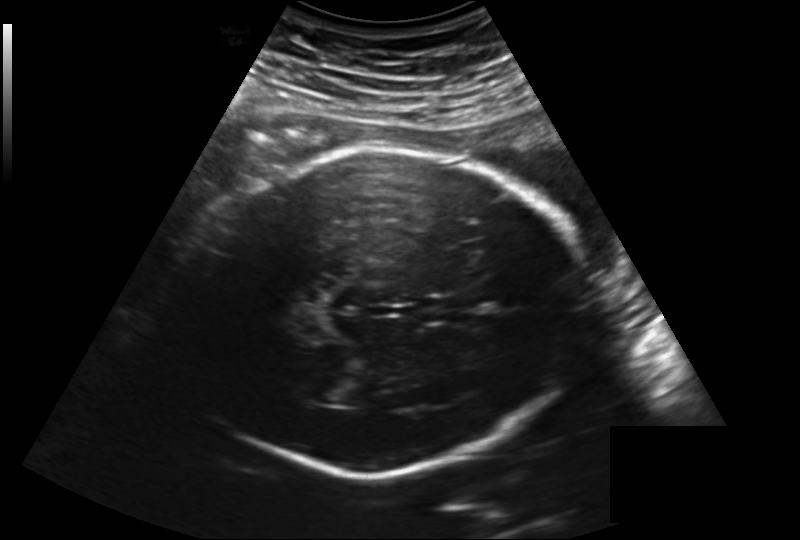
Fetal head ultrasound. Image width: 175.2 mm. Give [x1,y1,x2,y2] bounding boxes for each visible structure among: fetal head, CSP, LV.

Head: [174,147,587,476]
Lateral ventricle: [305,373,352,402]